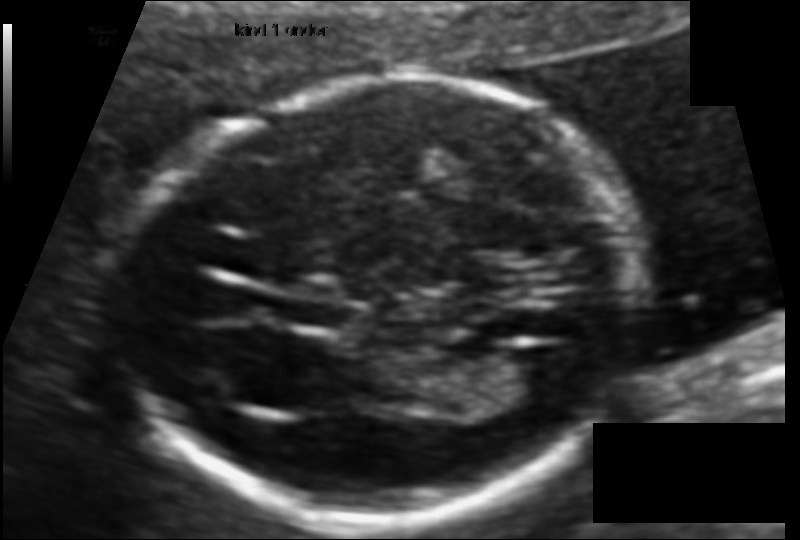
Fetal head ultrasound. Image width: 75.7 mm. Locate the fetal head and, if visible, the cavum septum pellucidum (CSP) and lateral ventricle (LV). Give bounding boxes as [x1,y1,x2,y2].

Head: [122,82,638,520]
CSP: [290,297,353,332]
Lateral ventricle: [498,342,581,400]